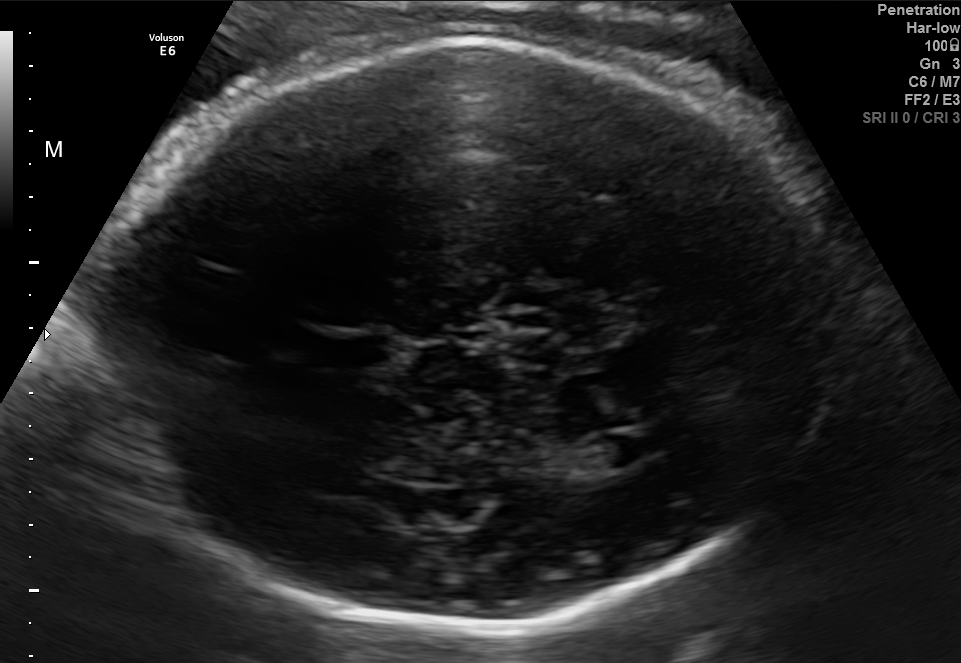
In this fetal brain, trans-ventricular plane, give bounding boxes for the head outline, cavum septum pellucidum (CSP), and lateral ventricle (LV), where visible.

Head: [87,31,870,634]